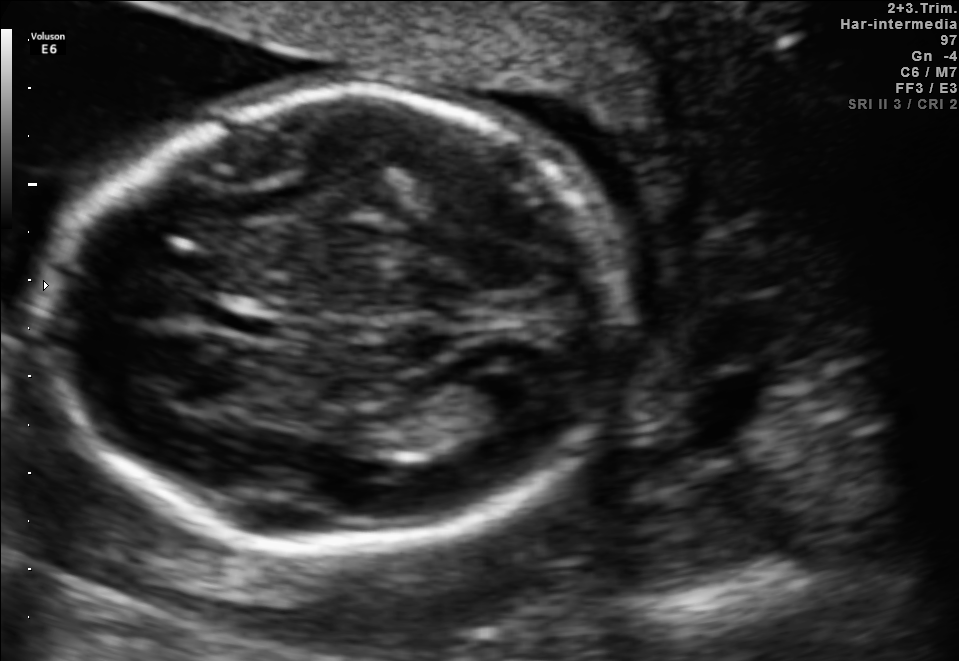
In this fetal brain, trans-ventricular plane, give bounding boxes for the head outline, cavum septum pellucidum (CSP), and lateral ventricle (LV), where visible.

Head: [41,81,646,560]
CSP: [213,307,280,341]
Lateral ventricle: [453,340,556,431]